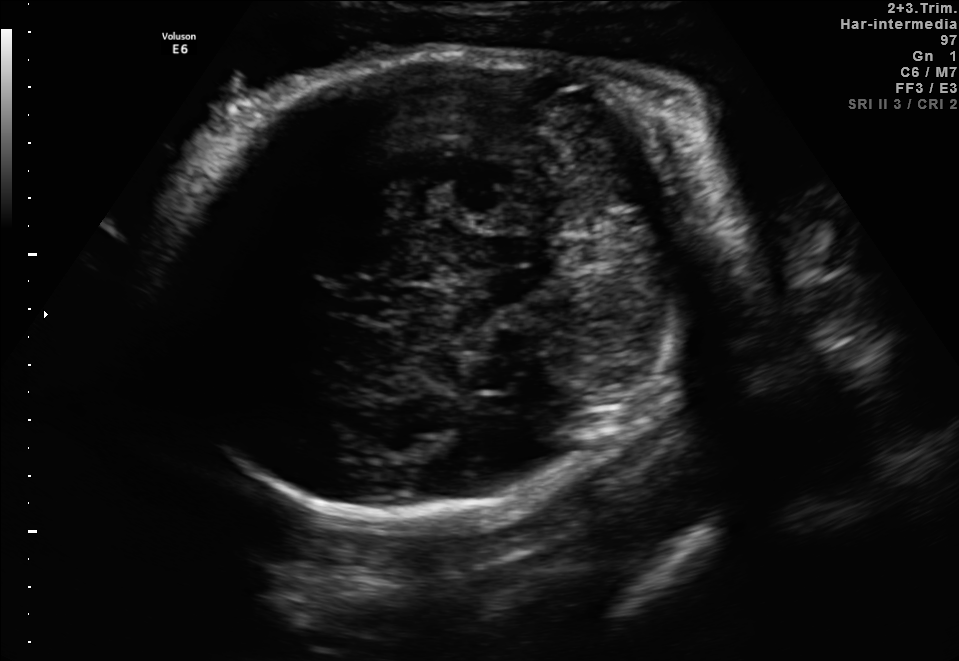
Classify this ultrasound image as one of these — fetal abdomen, fetal brain, fetal femur, fetal thorax, maternal cervix, or other. If it's fetal brain and one of the three standard brain planes (trans-thalamic, trans-cerebellum, trans-ventricular), name which.

Fetal brain (trans-thalamic plane)